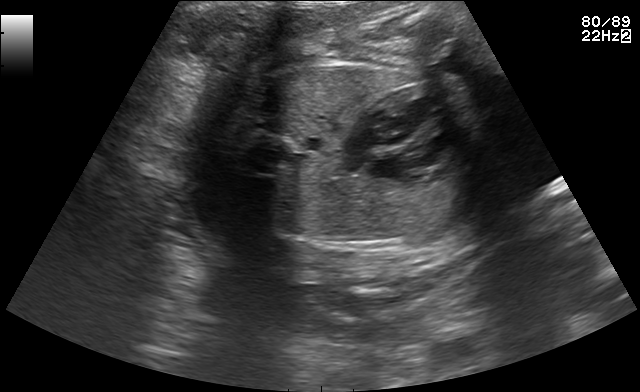
Classify this ultrasound image as one of these — fetal abdomen, fetal brain, fetal femur, fetal thorax, maternal cervix, or other. If it's fetal brain and one of the three standard brain planes (trans-thalamic, trans-cerebellum, trans-ventricular), name which.

Fetal thorax